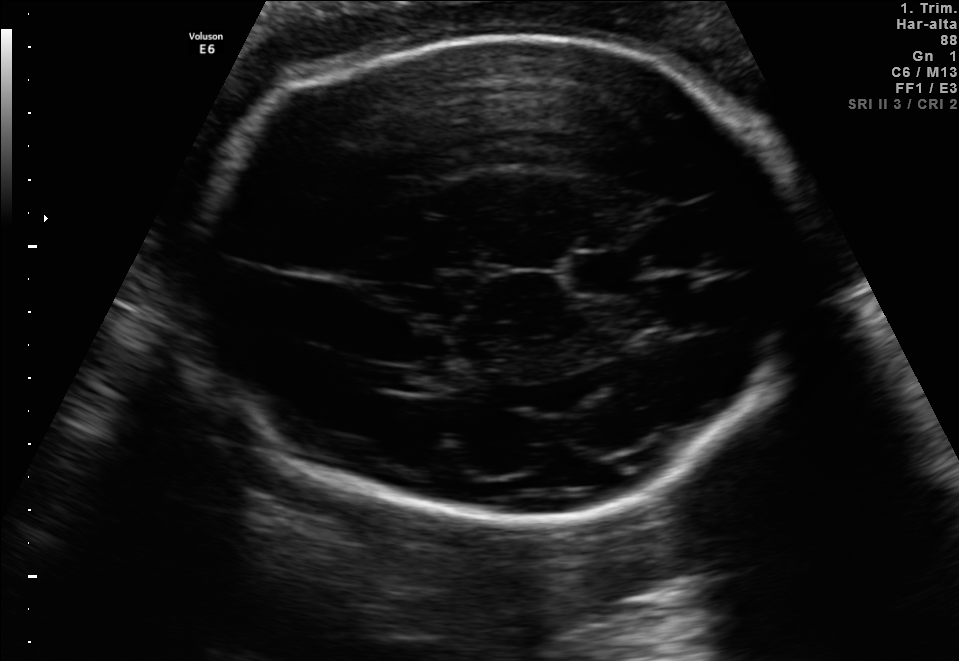
Fetal brain, trans-thalamic plane. Locate the fetal head.

Head: [193,33,804,518]